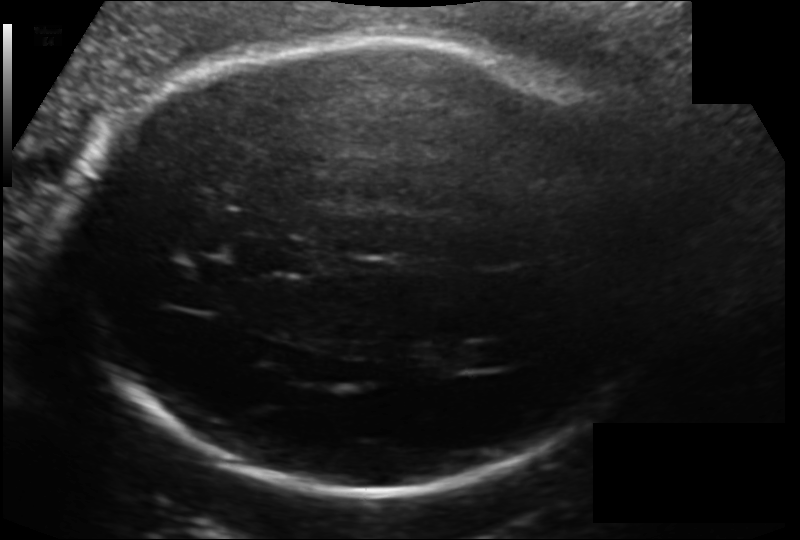
Estimate the fetal head circumference from this 2D ultrasound. Image width: 123.2 mm.

Head circumference: 261.2 mm.